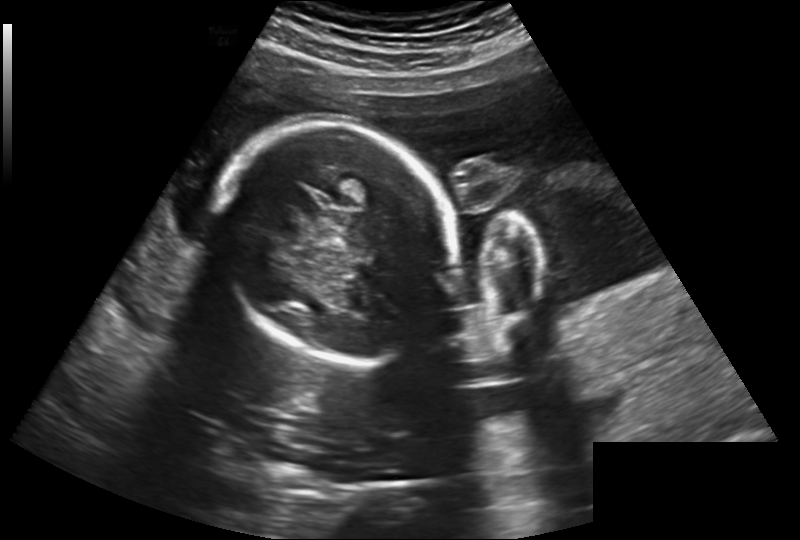
From this fetal ultrasound, estimate the head circumference (image width 208.4 mm).

Head circumference: 206.9 mm.